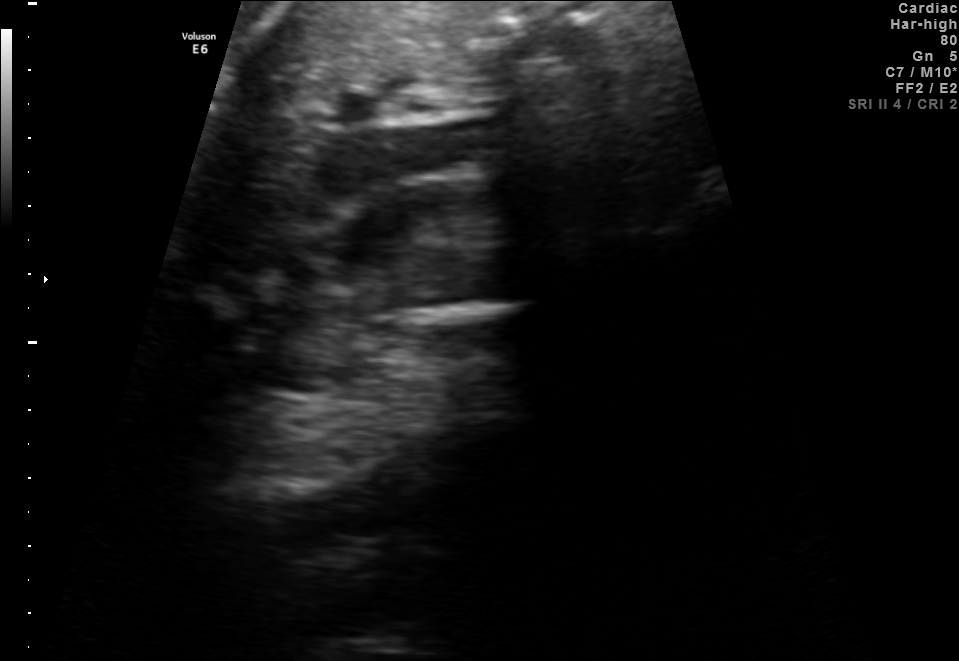
This is a 2D ultrasound frame. Does it show fetal abdomen, fetal brain, fetal femur, fetal thorax, maternal cervix, or other? If it's fetal brain and one of the three standard brain planes (trans-thalamic, trans-cerebellum, trans-ventricular), name which.

Other